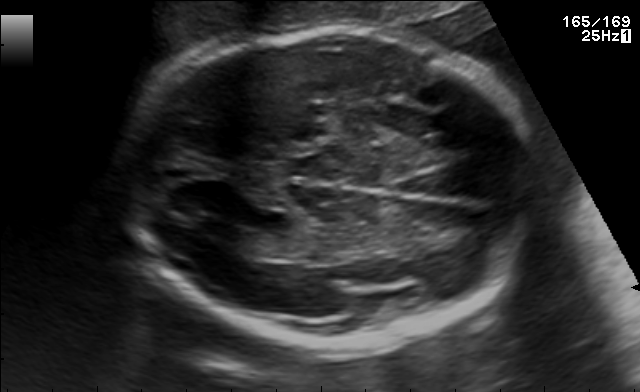
Fetal brain, trans-ventricular plane. Locate the fetal head and, if visible, the cavum septum pellucidum (CSP) and lateral ventricle (LV). Give bounding boxes as [x1,y1,x2,y2].

Head: [118,24,550,355]